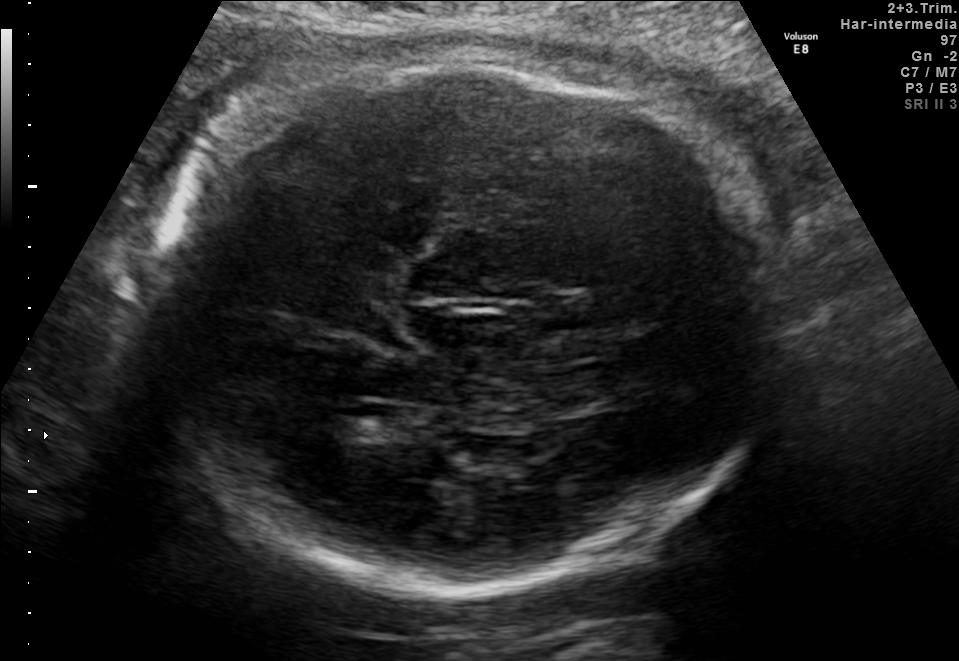
Fetal brain, trans-thalamic plane. Locate the fetal head.

Head: [148,63,789,588]